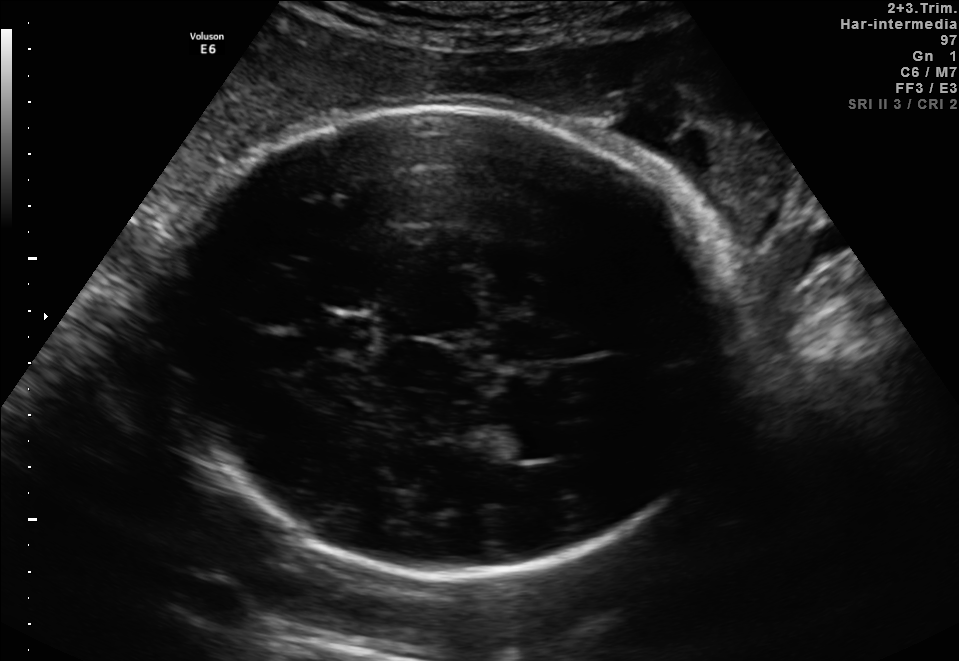
Fetal brain, trans-thalamic plane. Locate the cavum septum pellucidum.

CSP: [315,314,374,349]